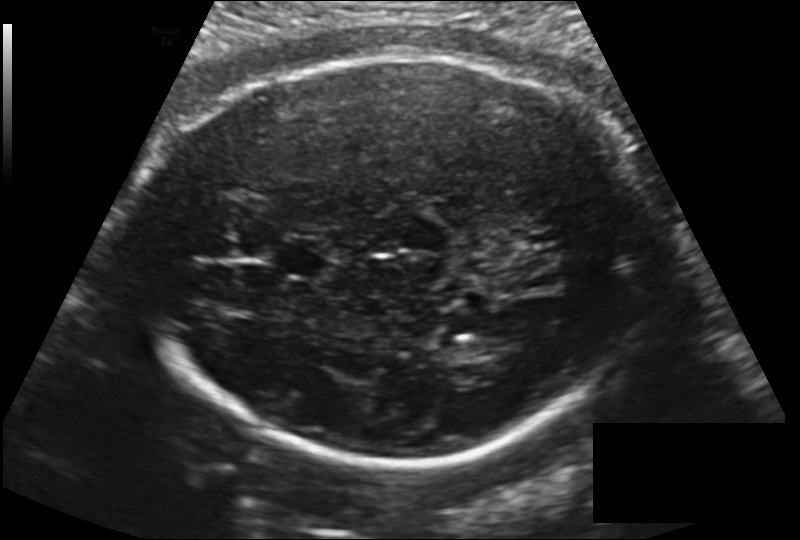
From this fetal ultrasound, estimate the head circumference (image width 144.8 mm).

Head circumference: 267.7 mm.